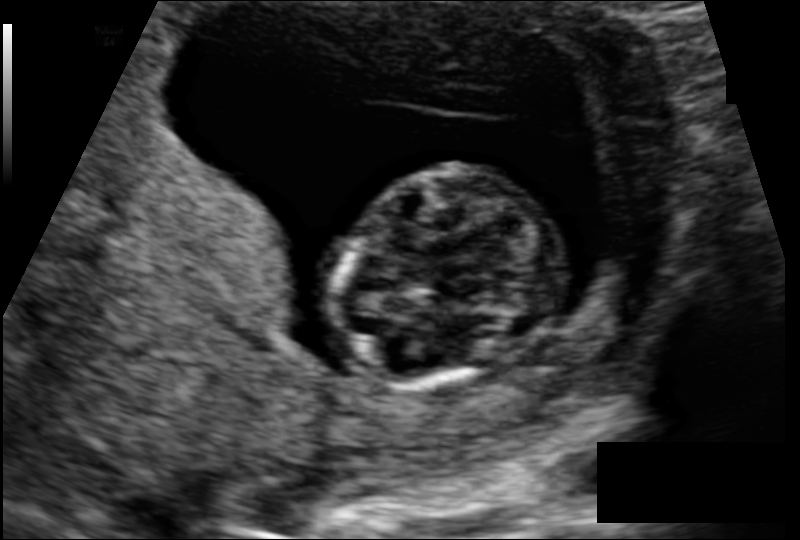
Measure the fetal head circumference shown in this ultrasound image. Image width: 86.1 mm.

Head circumference: 75.9 mm.